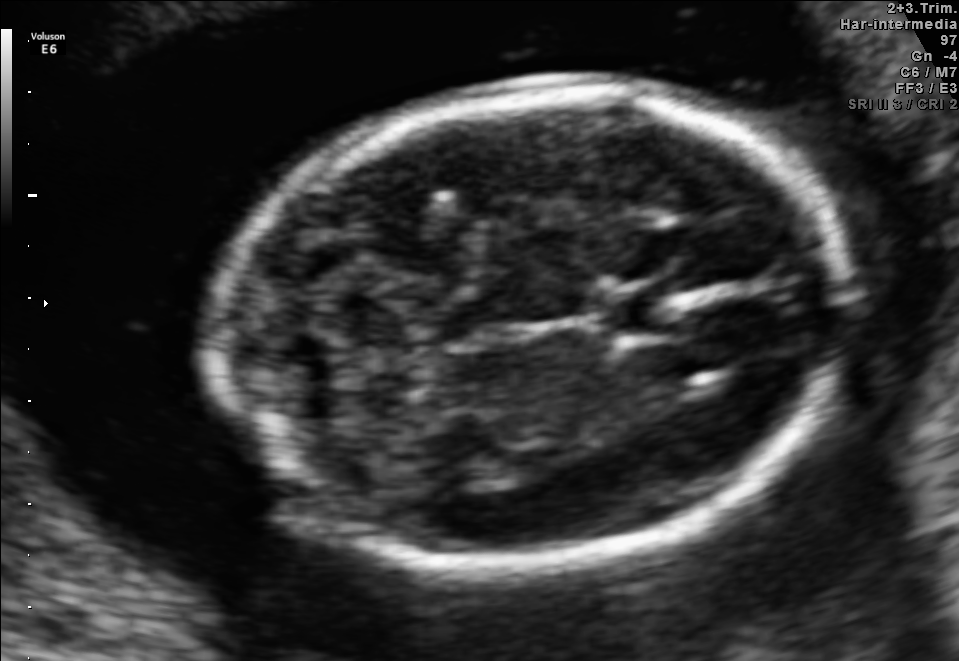
Fetal brain, trans-cerebellum plane. Give [x1,y1,x2,y2] bounding boxes for each visible structure among: fetal head, CSP, LV.

Head: [226,85,841,564]
CSP: [596,281,682,344]